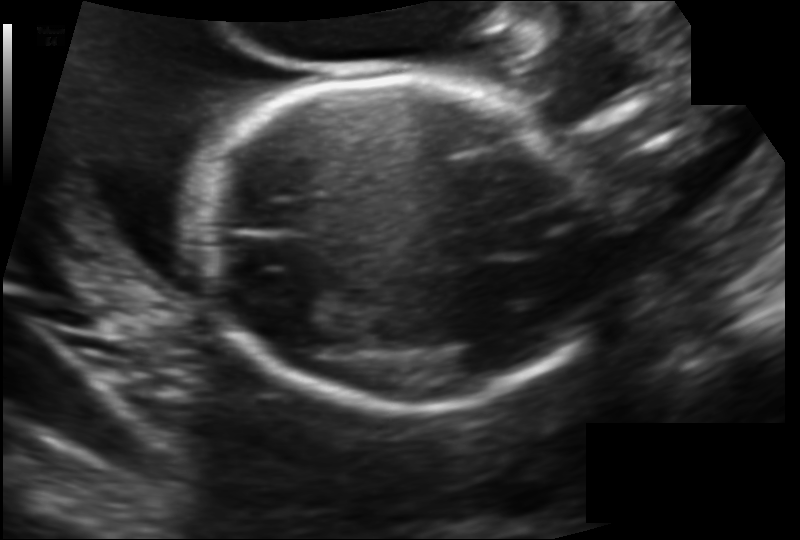
In this fetal head ultrasound, give the bounding box of the fetal head. Image width: 110.4 mm.

[198,78,604,412]